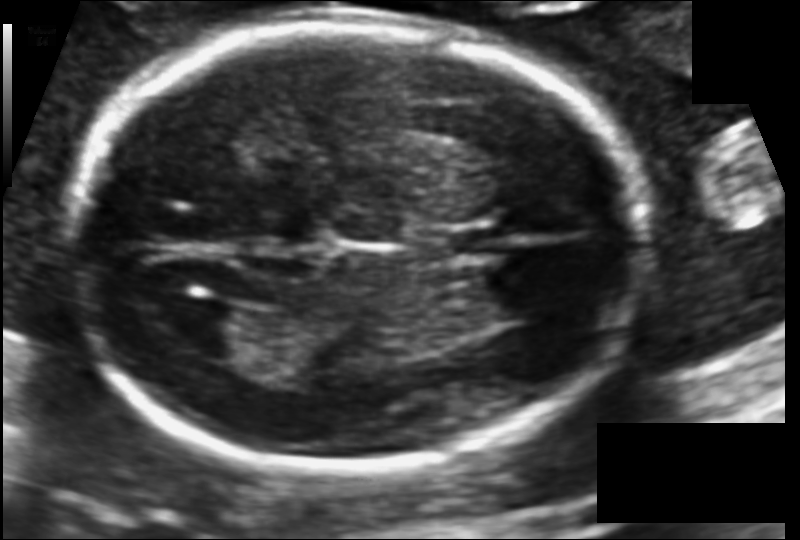
In this fetal head ultrasound, give the bounding box of the cavum septum pellucidum. Image width: 90.1 mm.

[434,221,500,262]